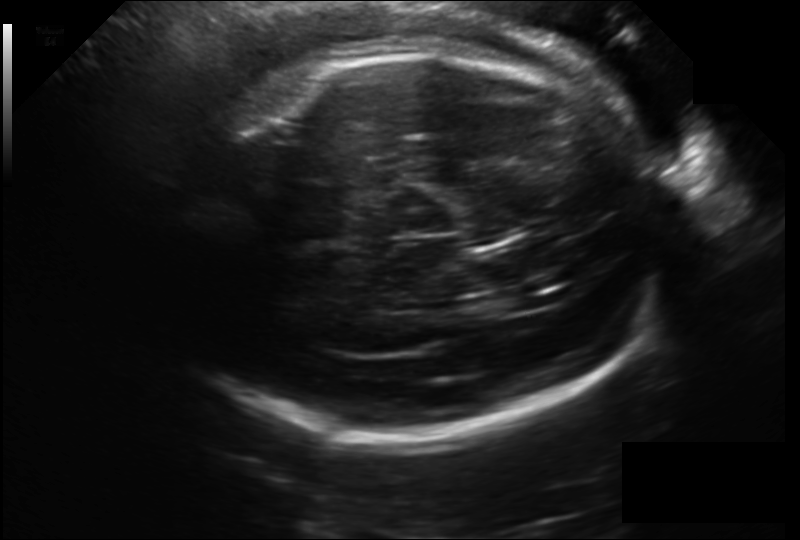
Measure the fetal head circumference shown in this ultrasound image. Image width: 162.0 mm.

Head circumference: 289.5 mm.